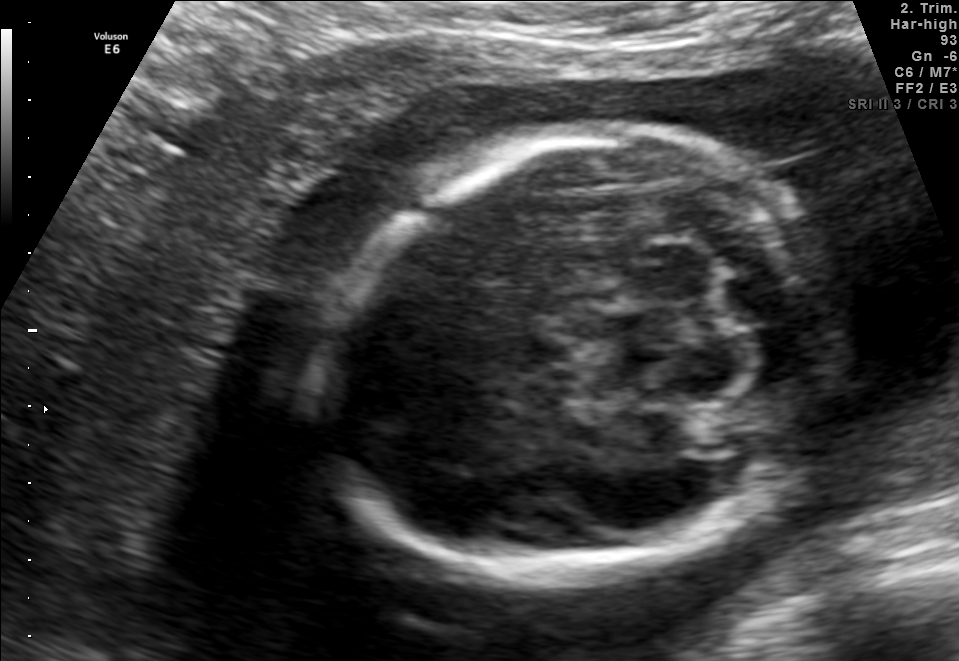
Which standard ultrasound plane is shown: fetal abdomen, fetal brain, fetal femur, fetal thorax, maternal cervix, or other? If it's fetal brain and one of the three standard brain planes (trans-thalamic, trans-cerebellum, trans-ventricular), name which.

Fetal brain (trans-cerebellum plane)